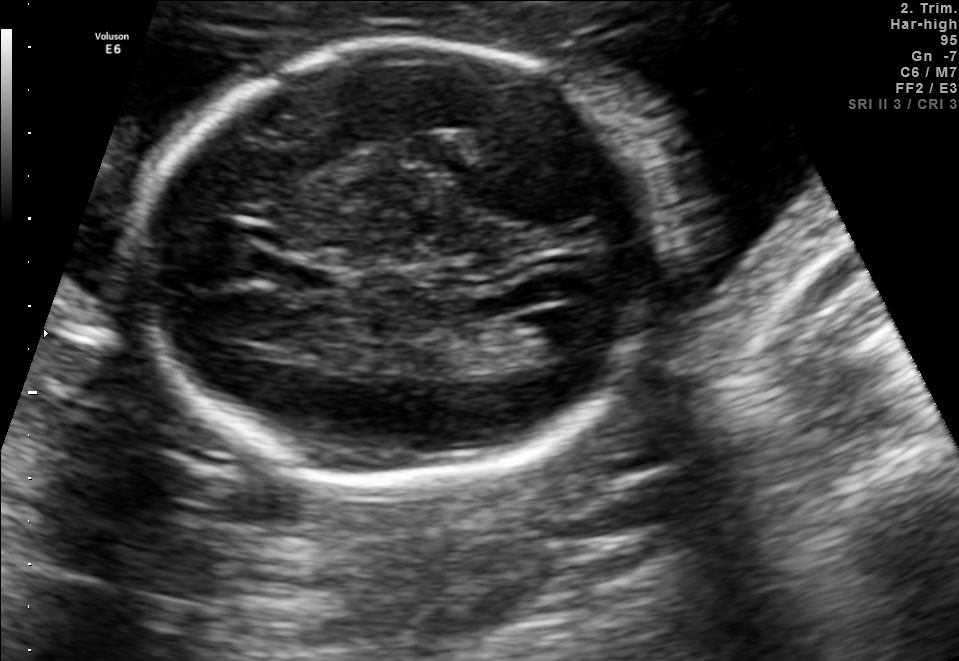
Fetal brain, trans-ventricular plane. Where is the cavum septum pellucidum?

CSP bounding box: [297,270,332,289]